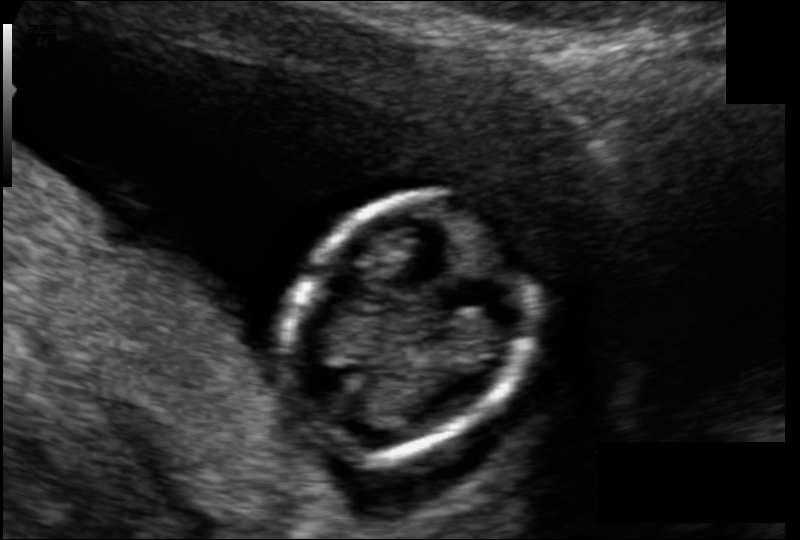
Estimate the fetal head circumference from this 2D ultrasound. Image width: 71.6 mm.

Head circumference: 75.2 mm.